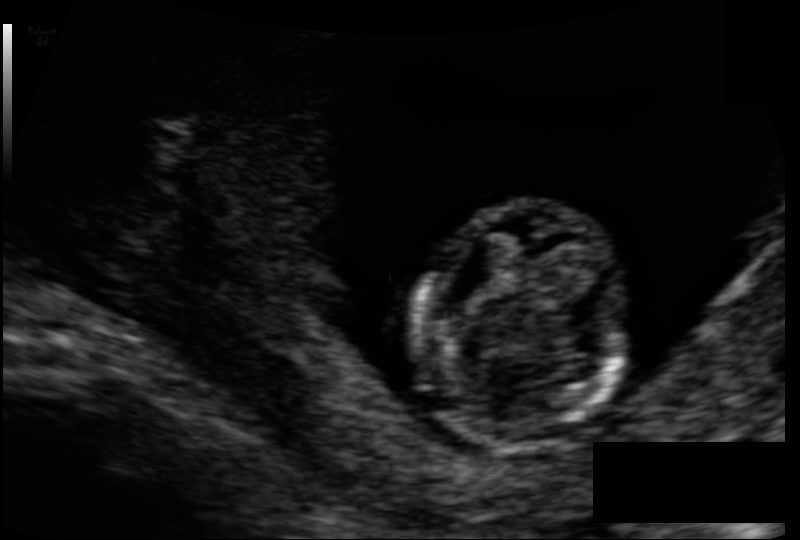
Estimate the fetal head circumference from this 2D ultrasound. Image width: 76.4 mm.

Head circumference: 72.5 mm.